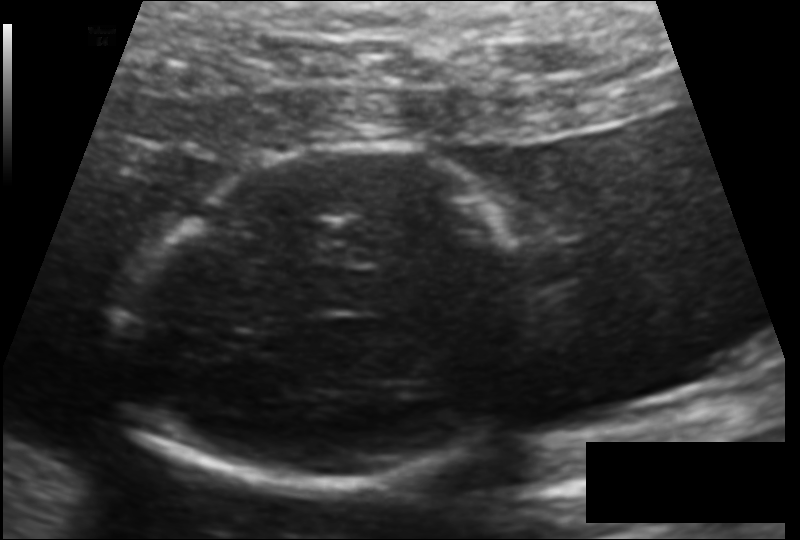
Estimate the fetal head circumference from this 2D ultrasound.

Head circumference: 155.6 mm (image width 99.4 mm).